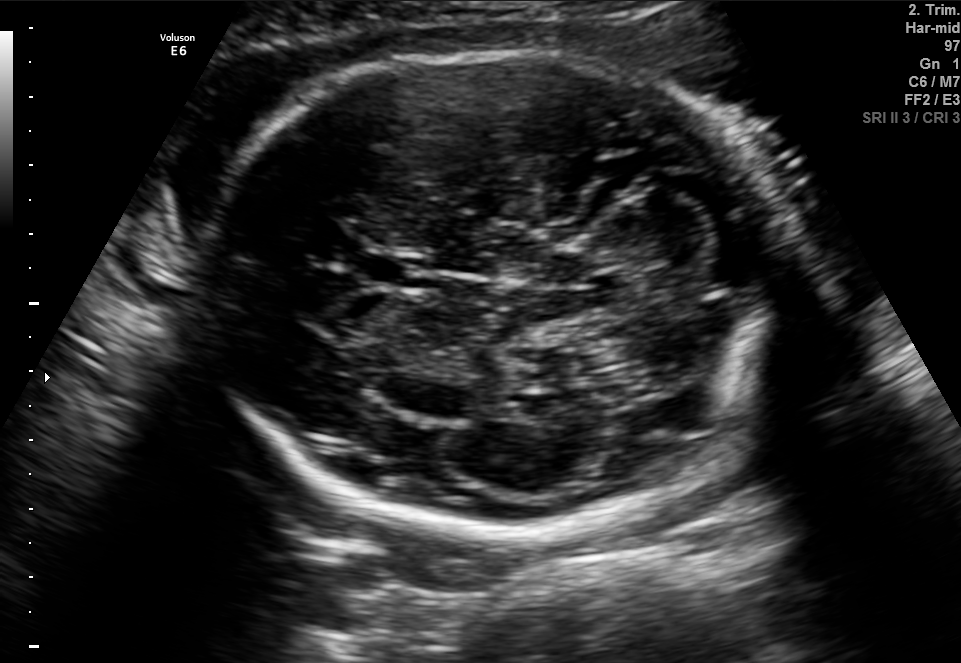
Fetal brain, trans-cerebellum plane. Locate the fetal head.

Head: [205,52,784,533]